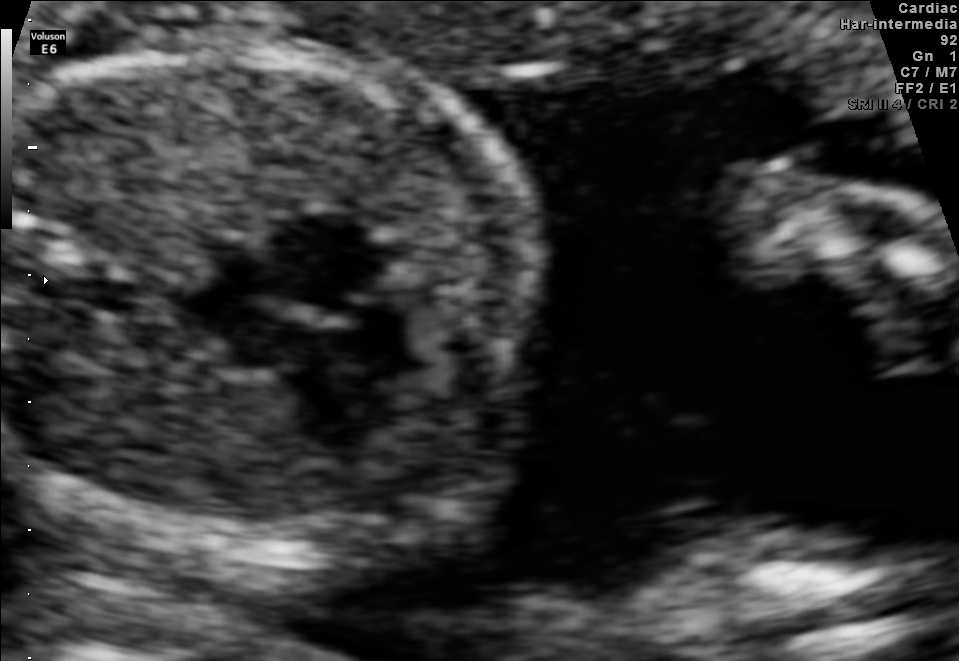
Classify this ultrasound image as one of these — fetal abdomen, fetal brain, fetal femur, fetal thorax, maternal cervix, or other. If it's fetal brain and one of the three standard brain planes (trans-thalamic, trans-cerebellum, trans-ventricular), name which.

Fetal thorax